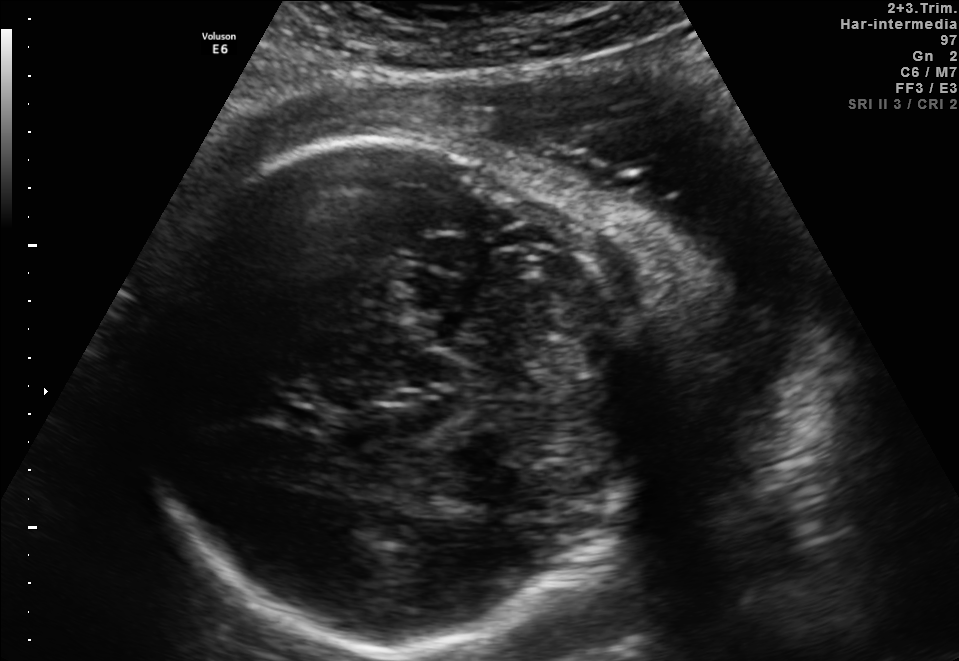
Fetal brain, trans-thalamic plane. Give [x1,y1,x2,y2] bounding boxes for each visible structure among: fetal head, CSP, LV.

Head: [130,134,645,651]
CSP: [262,395,326,438]